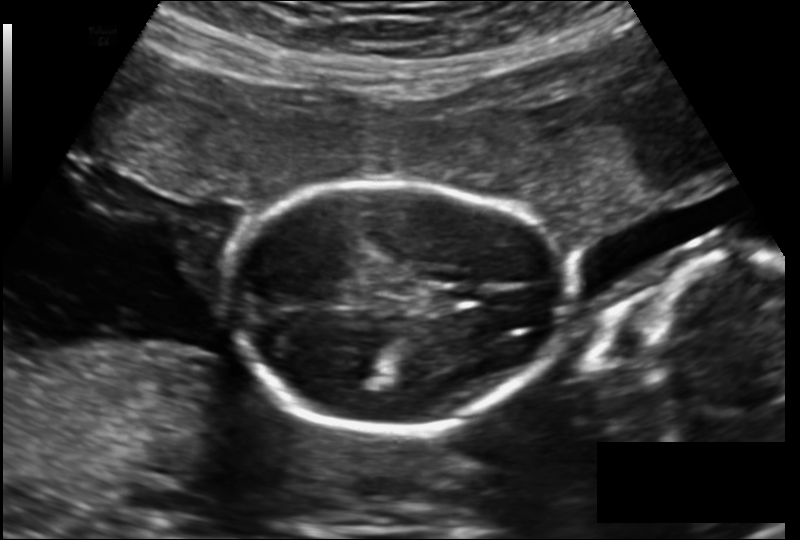
Fetal head ultrasound. Image width: 125.7 mm. Where is the fetal head?

Head bounding box: [229,182,567,430]